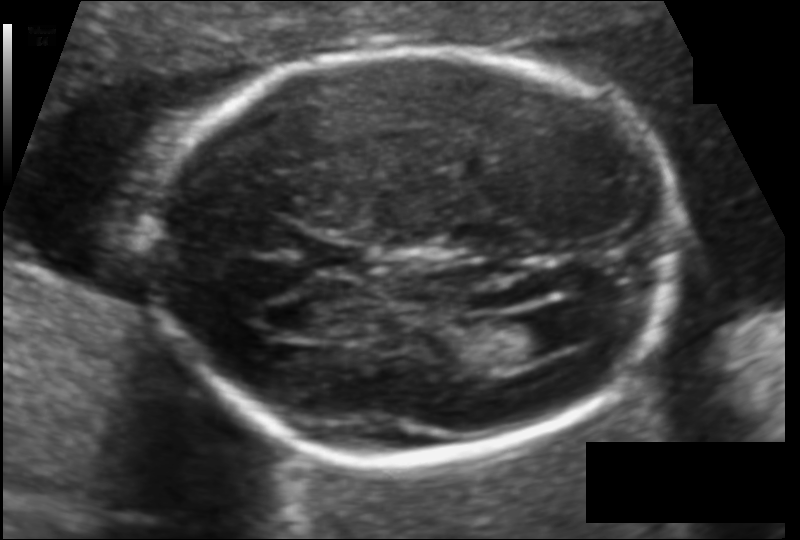
Fetal head ultrasound. Image width: 89.1 mm. Where is the lateral ventricle?

Lateral ventricle bounding box: [491,304,572,370]